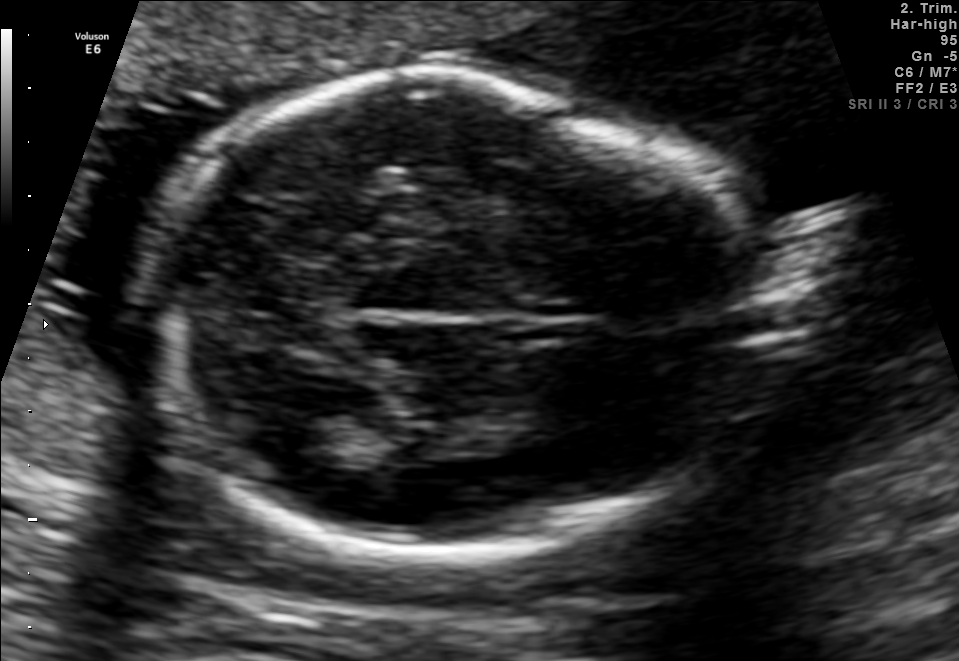
Fetal brain, trans-thalamic plane. Where is the fetal head?

Head bounding box: [149,72,754,547]